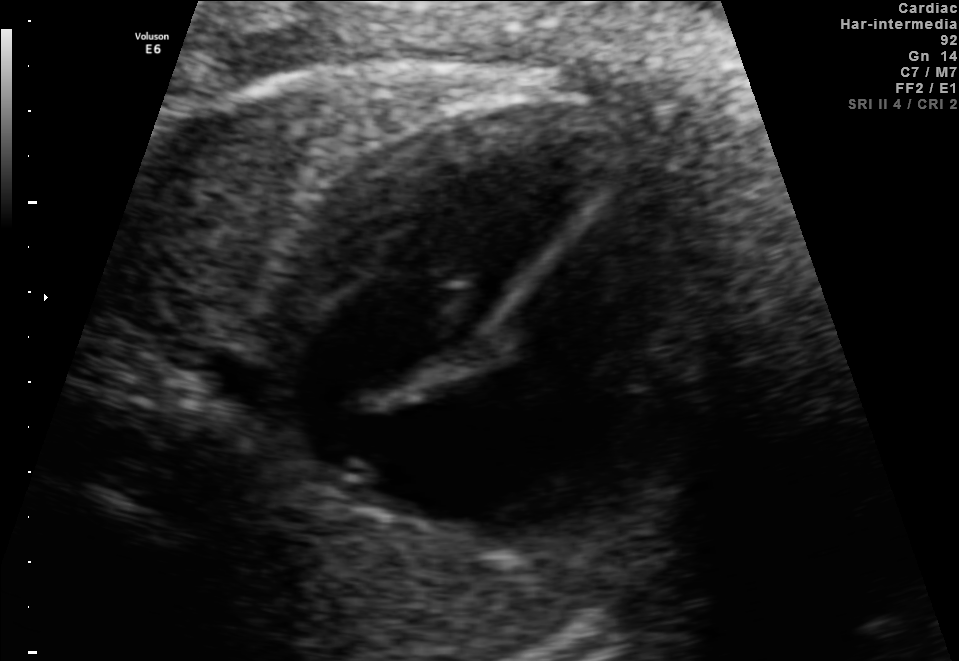
Which standard ultrasound plane is shown: fetal abdomen, fetal brain, fetal femur, fetal thorax, maternal cervix, or other? If it's fetal brain and one of the three standard brain planes (trans-thalamic, trans-cerebellum, trans-ventricular), name which.

Fetal thorax